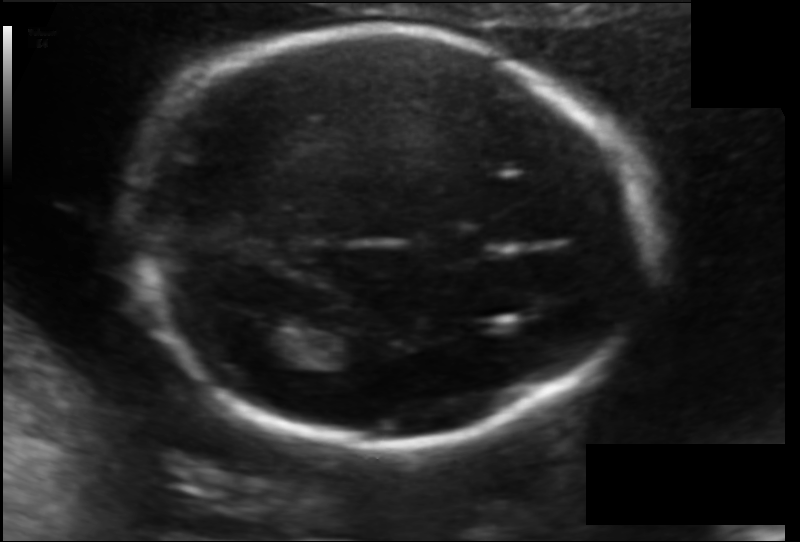
In this fetal head ultrasound, give the bounding box of the cavum septum pellucidum. Image width: 91.4 mm.

[421,228,482,261]